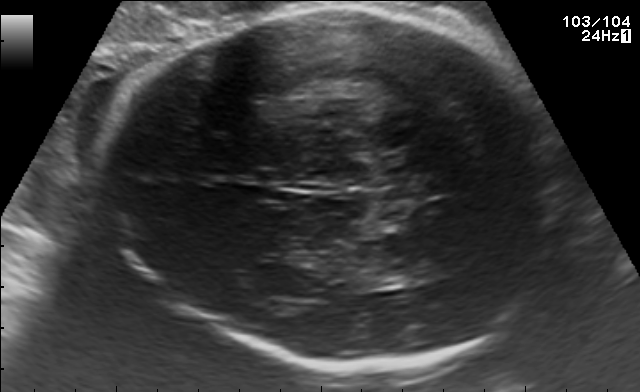
Fetal brain, trans-thalamic plane. Where is the fetal head?

Head bounding box: [98,6,558,367]